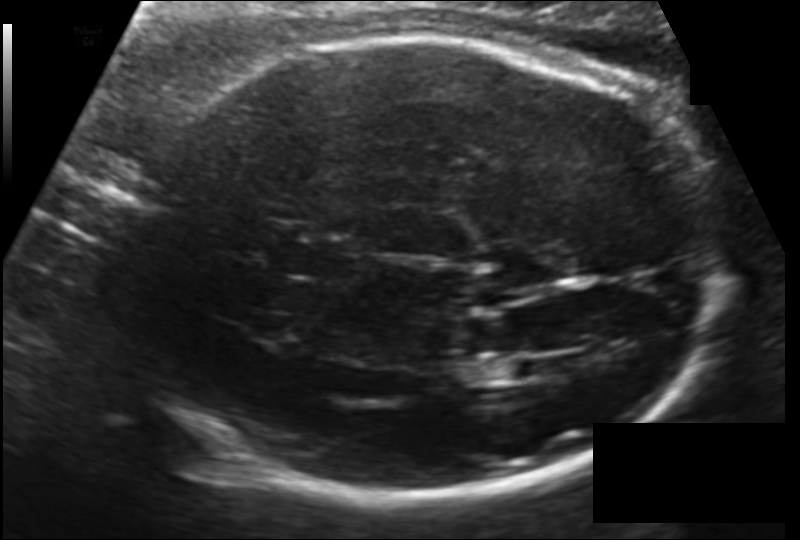
Fetal head ultrasound. Image width: 120.6 mm. Locate the fetal head and, if visible, the cavum septum pellucidum (CSP) and lateral ventricle (LV). Give bounding boxes as [x1,y1,x2,y2].

Head: [122,38,723,501]
CSP: [282,241,355,277]
Lateral ventricle: [510,353,556,384]